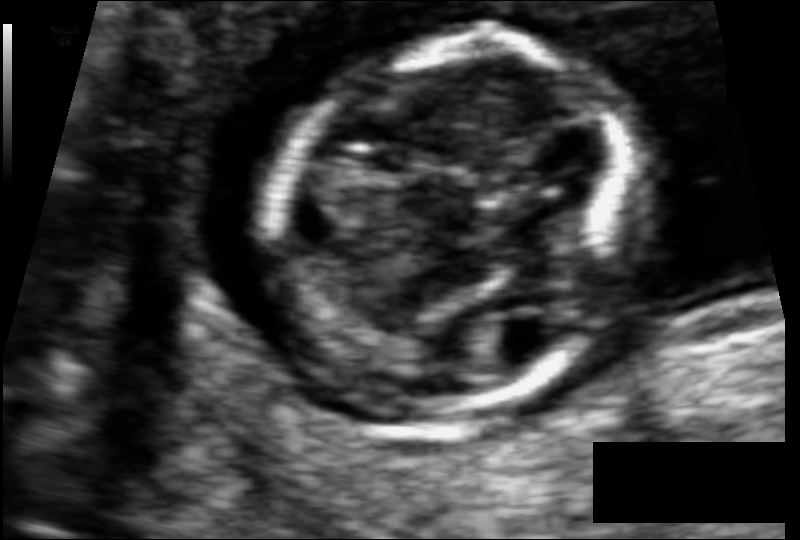
Fetal head ultrasound. Image width: 49.9 mm. Where is the fetal head?

Head bounding box: [269,33,636,415]